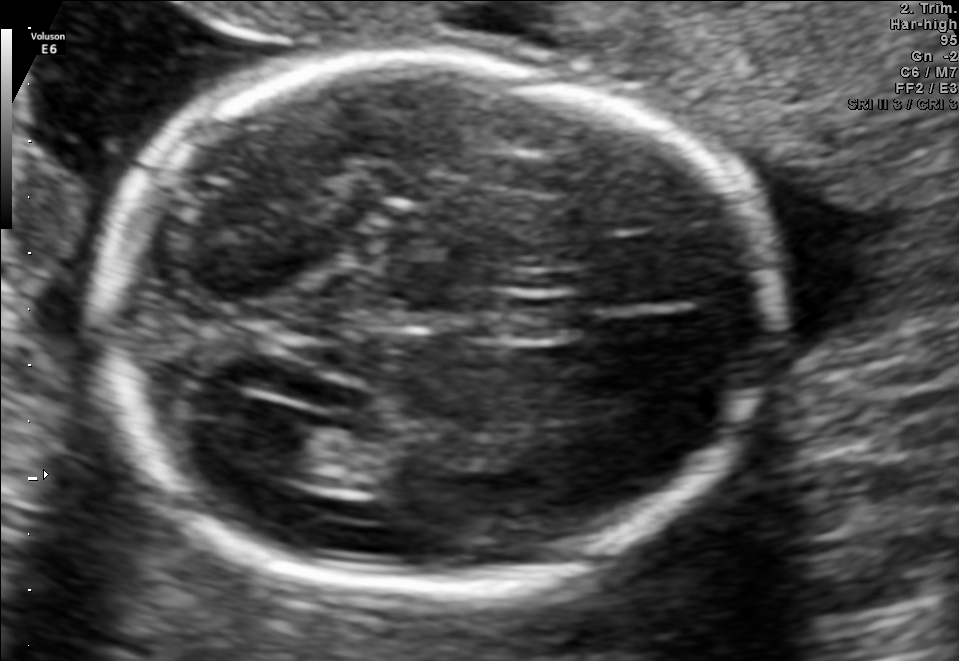
Fetal brain, trans-ventricular plane. Locate the lateral ventricle.

Lateral ventricle: [207,388,324,482]